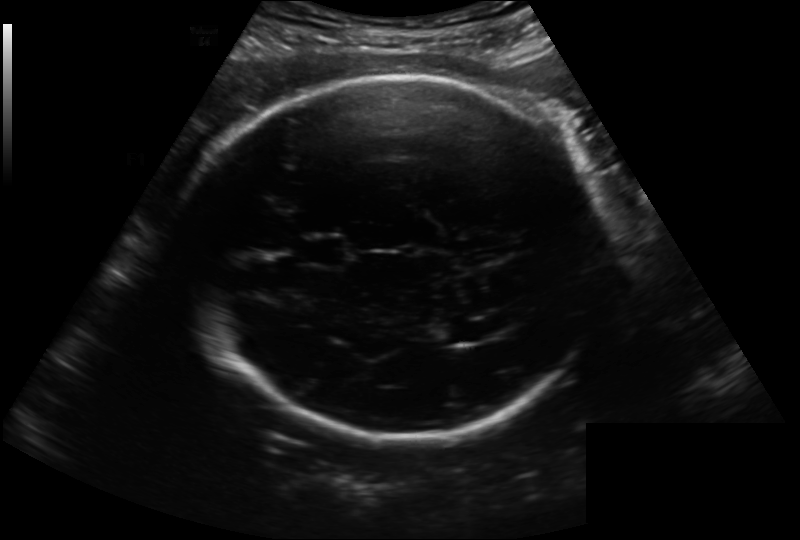
In this fetal head ultrasound, give the bounding box of the cavum septum pellucidum. Image width: 177.3 mm.

[303,237,346,266]